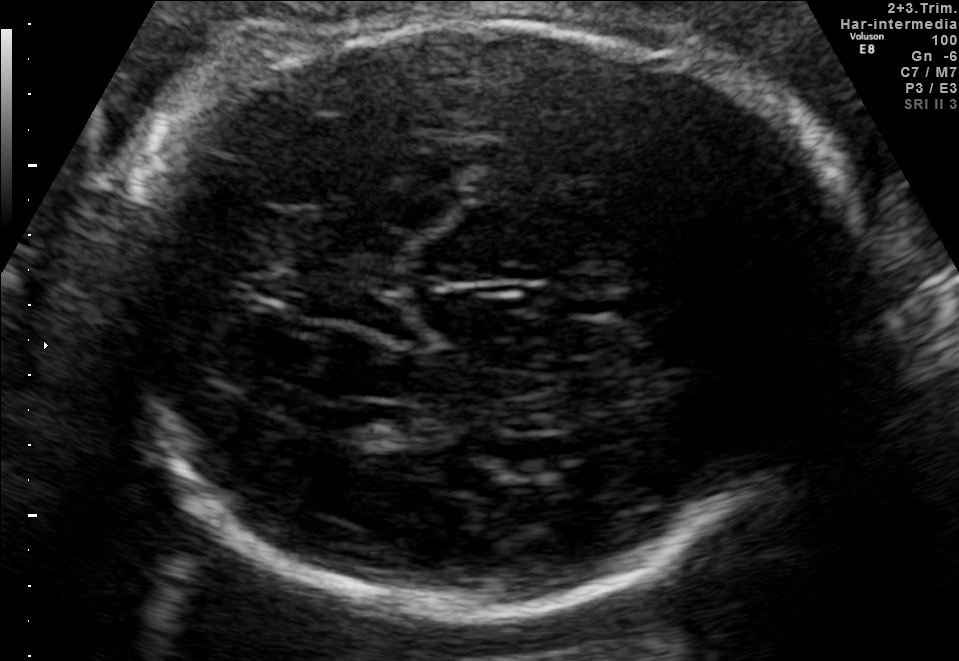
Fetal brain, trans-thalamic plane. Locate the fetal head.

Head: [119,19,866,616]